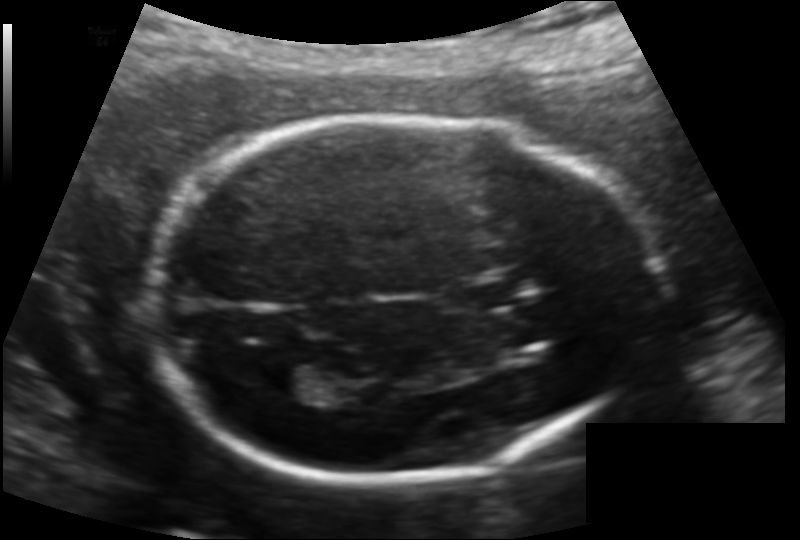
Fetal head ultrasound. Image width: 105.6 mm. Locate the lateral ventricle.

Lateral ventricle: [263,360,326,402]